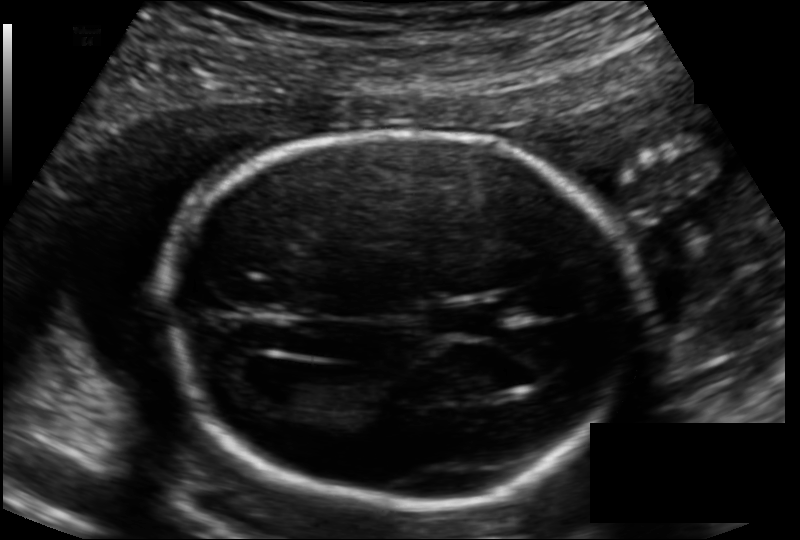
From this fetal ultrasound, estimate the head circumference (image width 100.8 mm).

Head circumference: 171.2 mm.